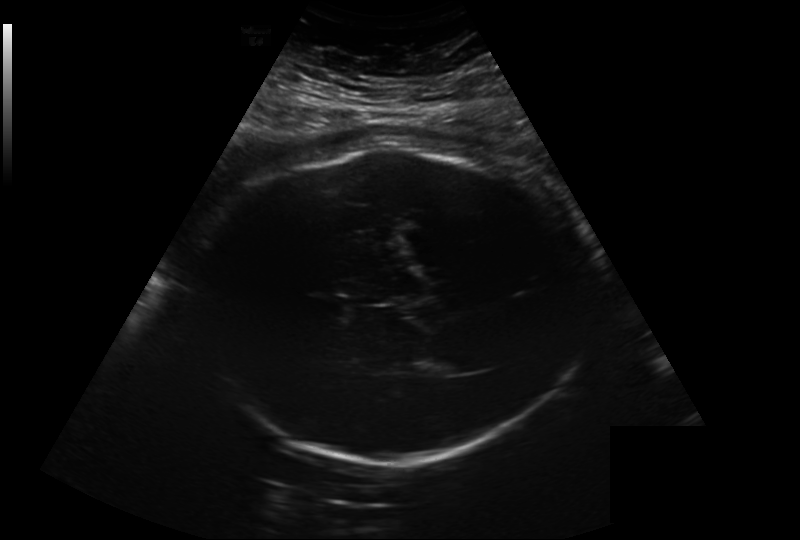
Fetal head ultrasound. Image width: 225.2 mm. Locate the fetal head and, if visible, the cavum septum pellucidum (CSP) and lateral ventricle (LV). Give bounding boxes as [x1,y1,x2,y2].

Head: [199,148,584,462]
Lateral ventricle: [428,352,470,376]